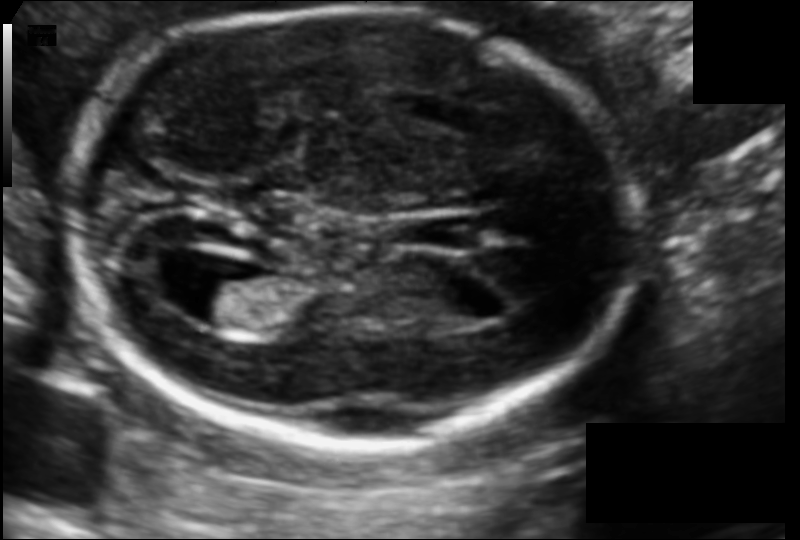
Fetal head ultrasound. Image width: 83.9 mm. Locate the cavum septum pellucidum.

CSP: [421,216,479,250]